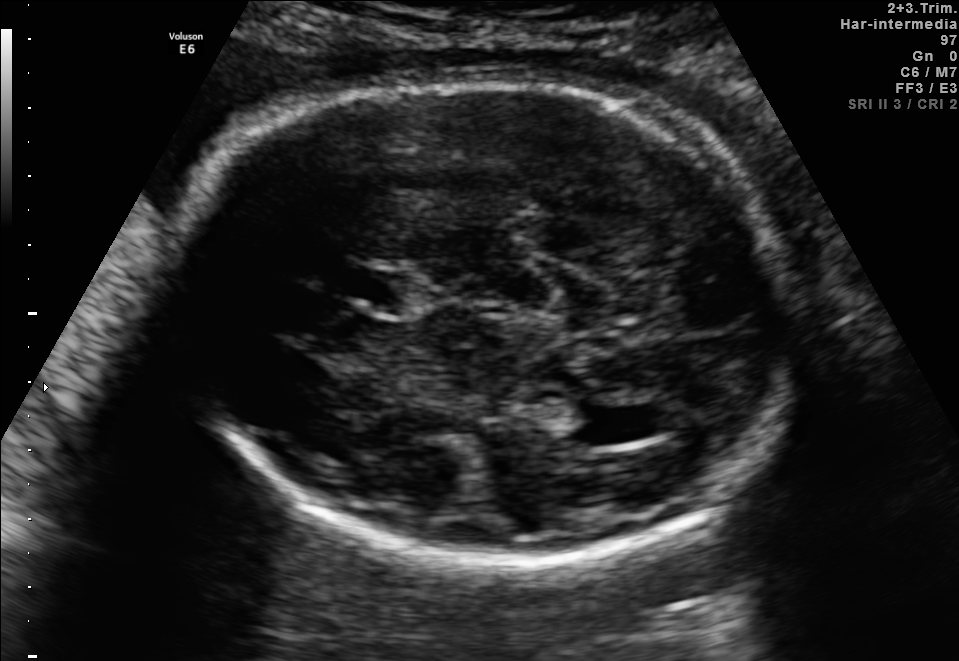
Fetal brain, trans-ventricular plane. Where is the fetal head?

Head bounding box: [159,71,814,570]